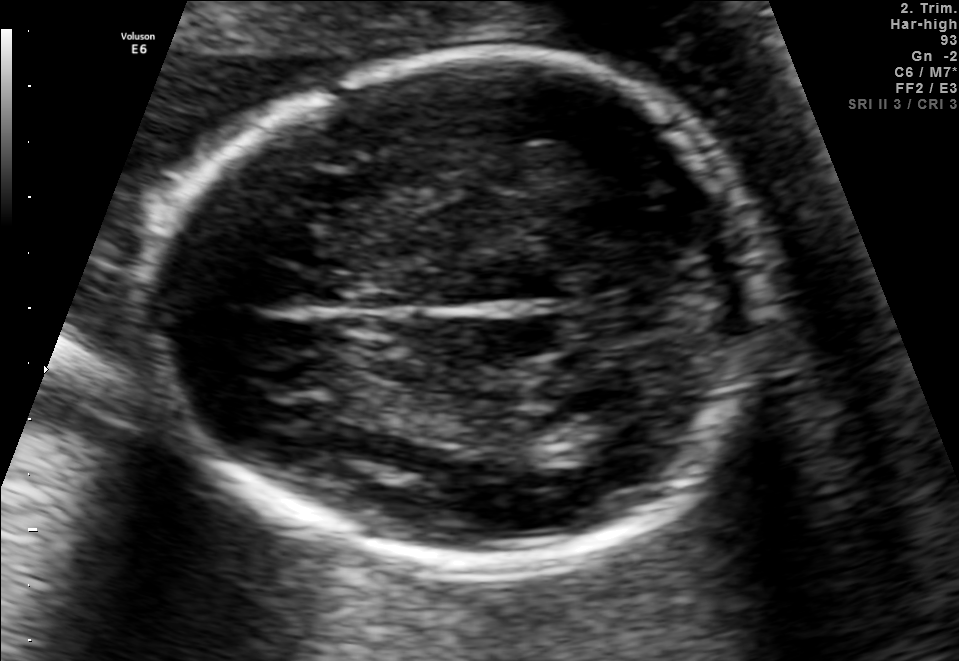
Fetal brain, trans-thalamic plane. Where is the fetal head?

Head bounding box: [153,57,768,570]